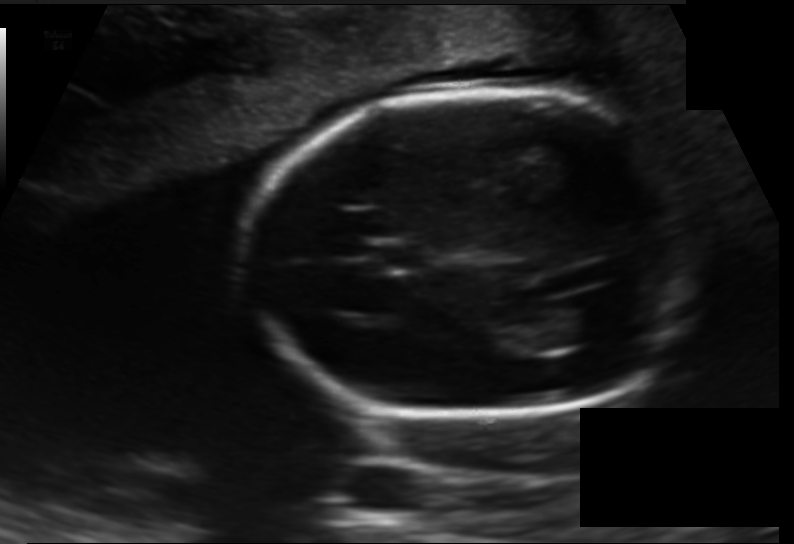
Fetal head ultrasound. Image width: 109.8 mm. Locate the fetal head and, if visible, the cavum septum pellucidum (CSP) and lateral ventricle (LV). Give bounding boxes as [x1,y1,x2,y2].

Head: [243,90,702,416]
CSP: [371,245,426,269]
Lateral ventricle: [532,300,608,353]